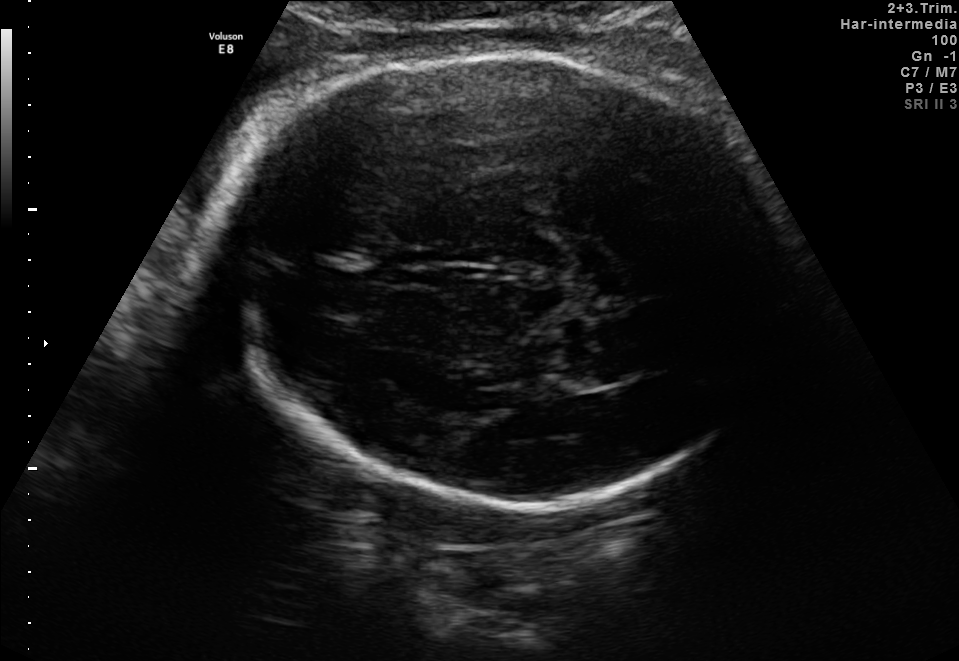
Fetal brain, trans-thalamic plane. Where is the fetal head?

Head bounding box: [219,52,788,513]